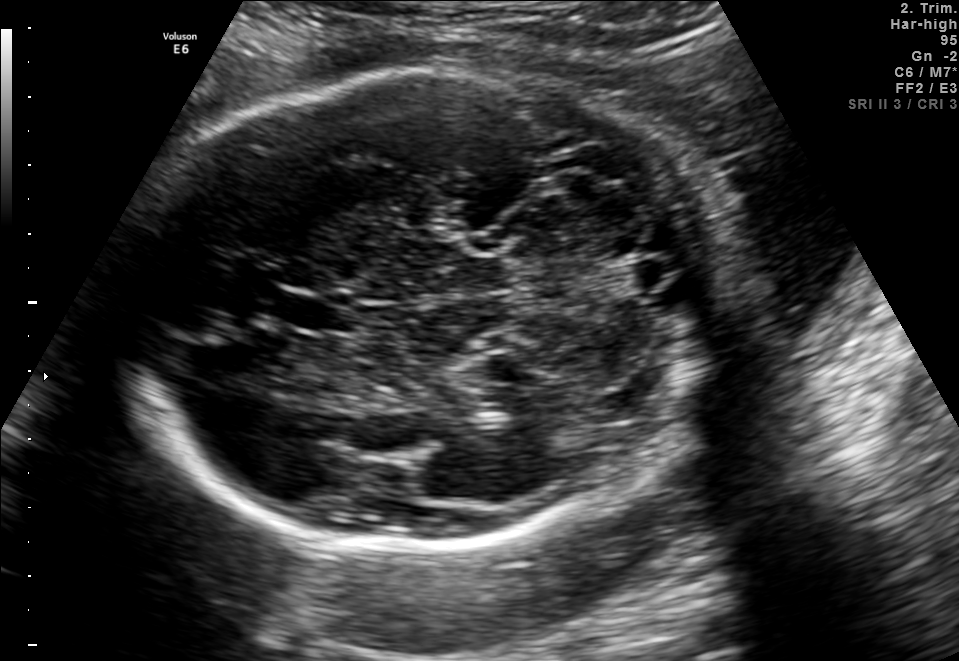
Classify this ultrasound image as one of these — fetal abdomen, fetal brain, fetal femur, fetal thorax, maternal cervix, or other. If it's fetal brain and one of the three standard brain planes (trans-thalamic, trans-cerebellum, trans-ventricular), name which.

Fetal brain (trans-cerebellum plane)